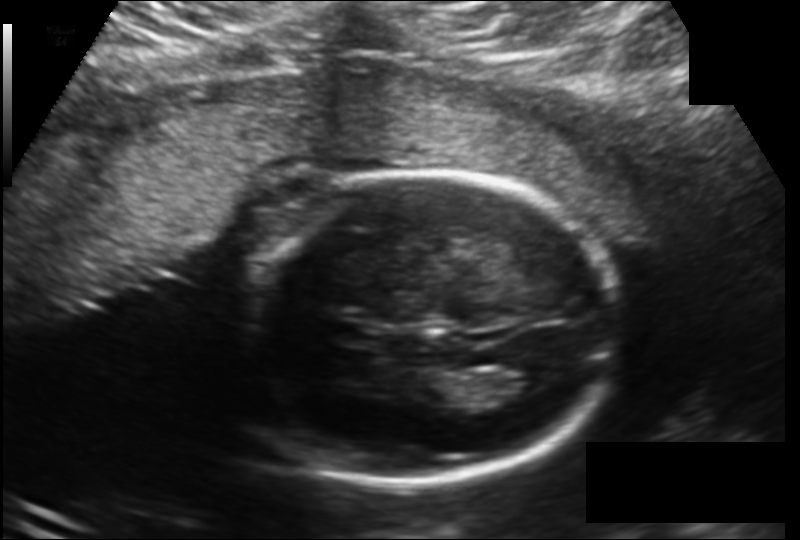
Fetal head ultrasound. Image width: 132.4 mm. Locate the fetal head and, if visible, the cavum septum pellucidum (CSP) and lateral ventricle (LV). Give bounding boxes as [x1,y1,x2,y2].

Head: [226,174,621,482]
Lateral ventricle: [489,362,557,402]